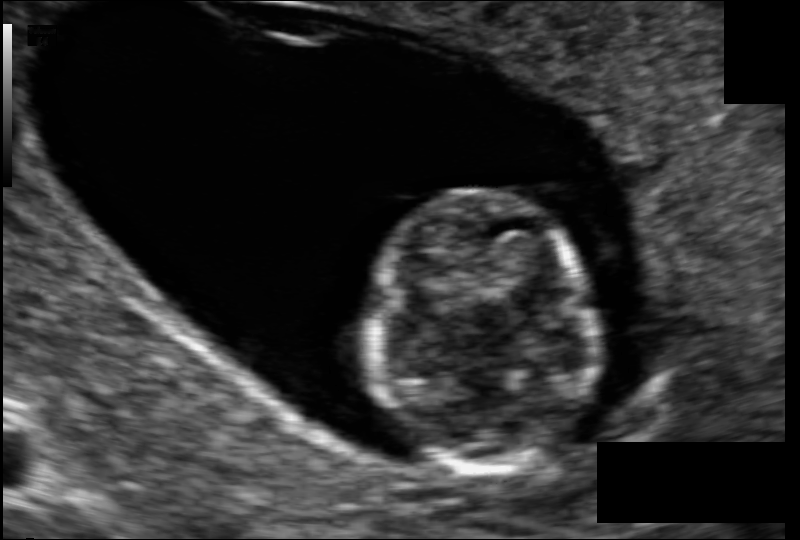
Estimate the fetal head circumference from this 2D ultrasound.

Head circumference: 76.0 mm (image width 73.7 mm).